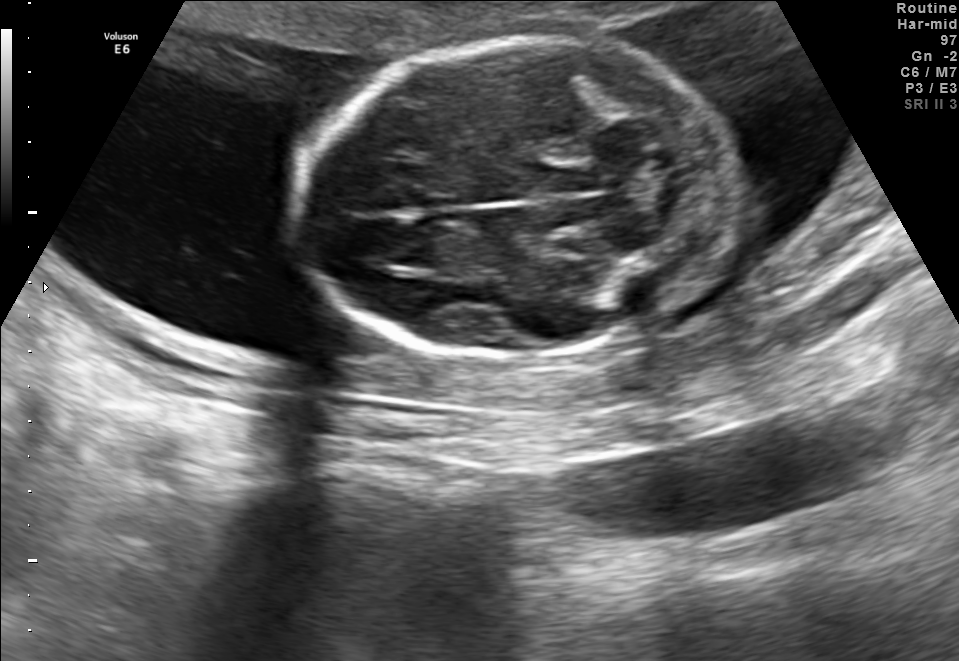
Identify the standard plane in this ultrasound image: fetal abdomen, fetal brain, fetal femur, fetal thorax, maternal cervix, or other. If it's fetal brain and one of the three standard brain planes (trans-thalamic, trans-cerebellum, trans-ventricular), name which.

Fetal brain (trans-thalamic plane)